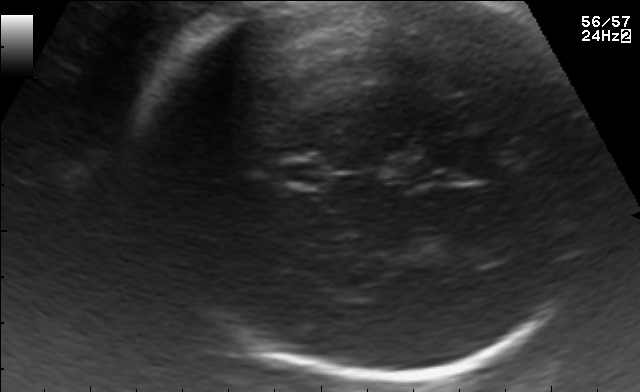
This is a 2D ultrasound frame. Does it show fetal abdomen, fetal brain, fetal femur, fetal thorax, maternal cervix, or other? If it's fetal brain and one of the three standard brain planes (trans-thalamic, trans-cerebellum, trans-ventricular), name which.

Fetal brain (trans-thalamic plane)